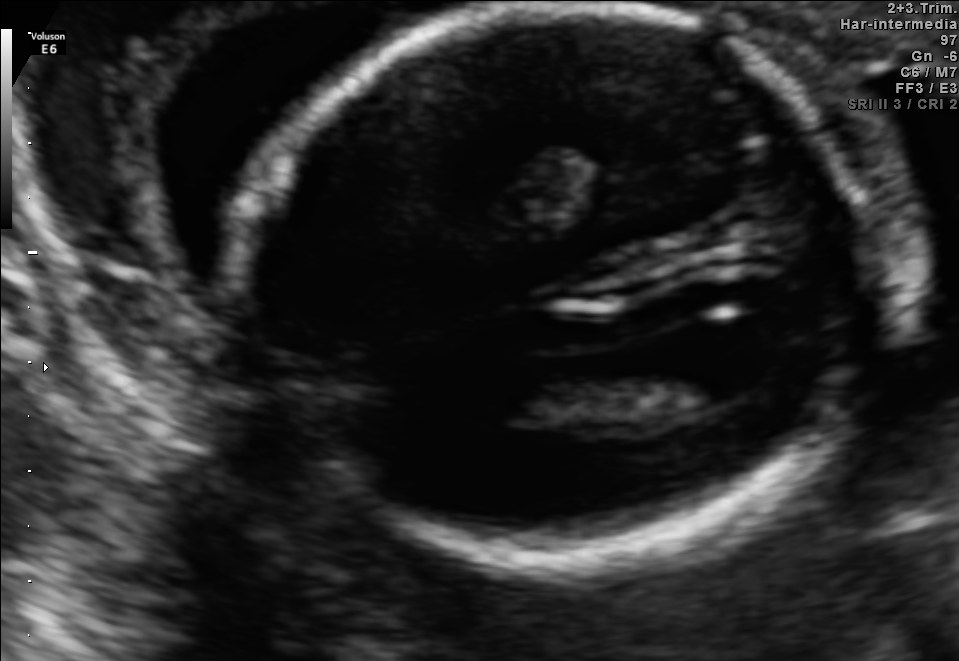
Identify the standard plane in this ultrasound image: fetal abdomen, fetal brain, fetal femur, fetal thorax, maternal cervix, or other. If it's fetal brain and one of the three standard brain planes (trans-thalamic, trans-cerebellum, trans-ventricular), name which.

Fetal brain (trans-ventricular plane)